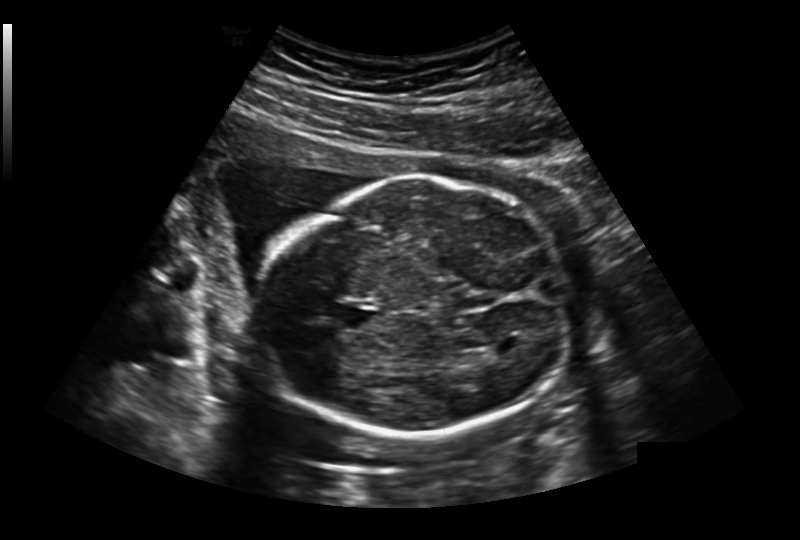
From this fetal ultrasound, estimate the head circumference (image width 188.6 mm).

Head circumference: 213.2 mm.